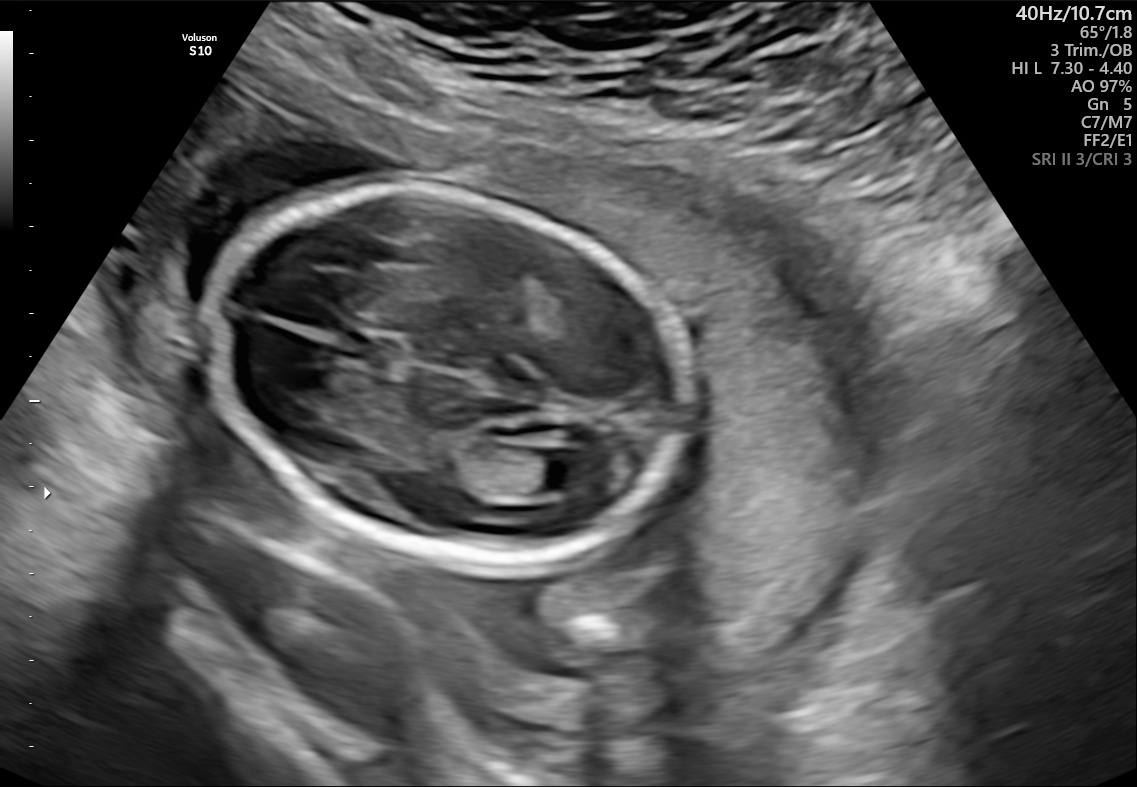
Fetal brain, trans-ventricular plane. Locate the fetal head and, if visible, the cavum septum pellucidum (CSP) and lateral ventricle (LV). Give bounding boxes as [x1,y1,x2,y2].

Head: [205,183,692,566]
CSP: [340,329,391,370]
Lateral ventricle: [519,448,592,492]